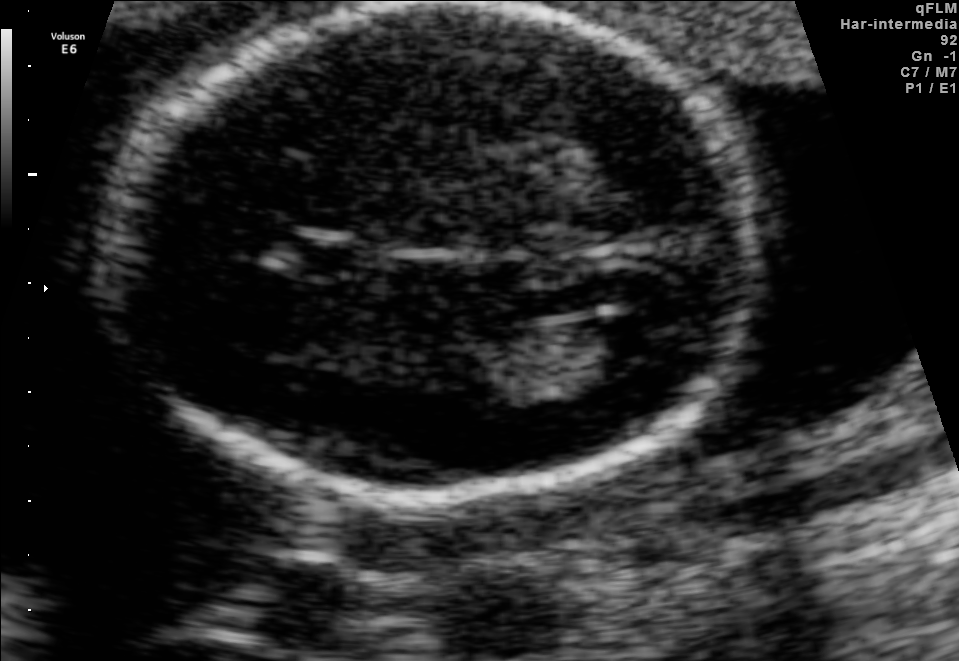
Fetal brain, trans-ventricular plane. Locate the fetal head and, if visible, the cavum septum pellucidum (CSP) and lateral ventricle (LV). Give bounding boxes as [x1,y1,x2,y2].

Head: [92,3,771,512]
CSP: [279,234,370,278]
Lateral ventricle: [577,301,677,376]